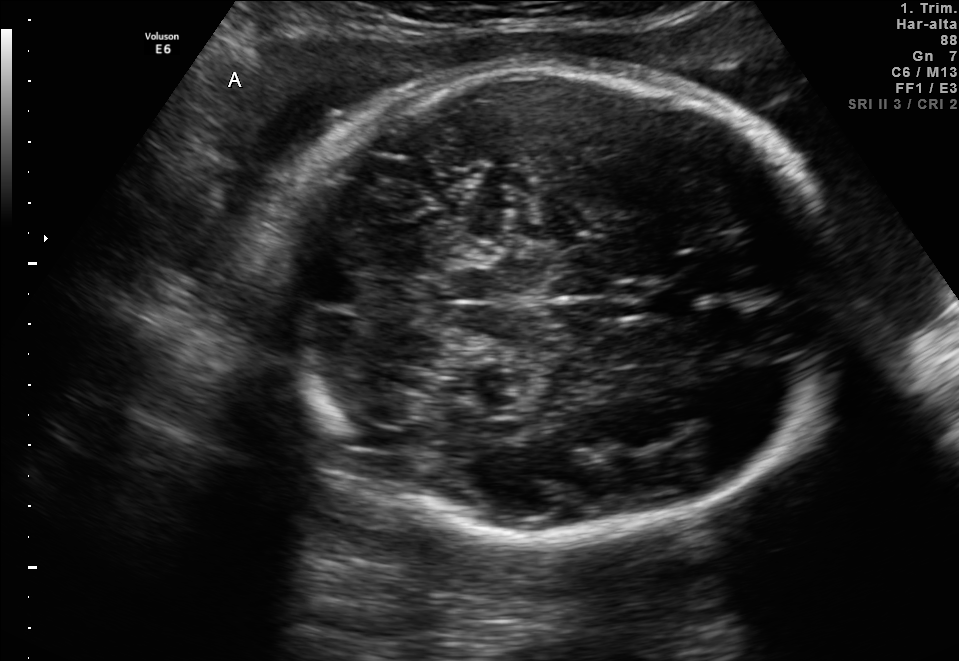
In this fetal brain, trans-cerebellum plane, give bounding boxes for the head outline, cavum septum pellucidum (CSP), and lateral ventricle (LV), where visible.

Head: [260,66,849,537]